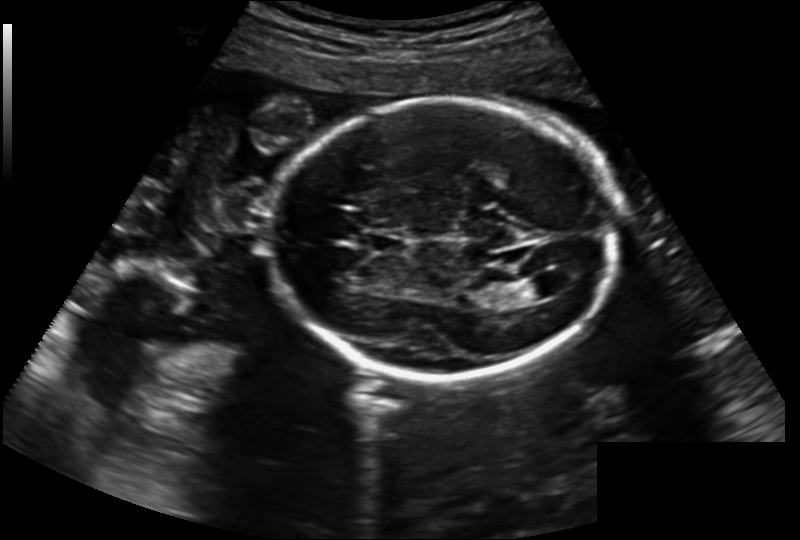
In this fetal head ultrasound, give the bounding box of the cavum septum pellucidum. Image width: 161.7 mm.

[368,231,405,252]